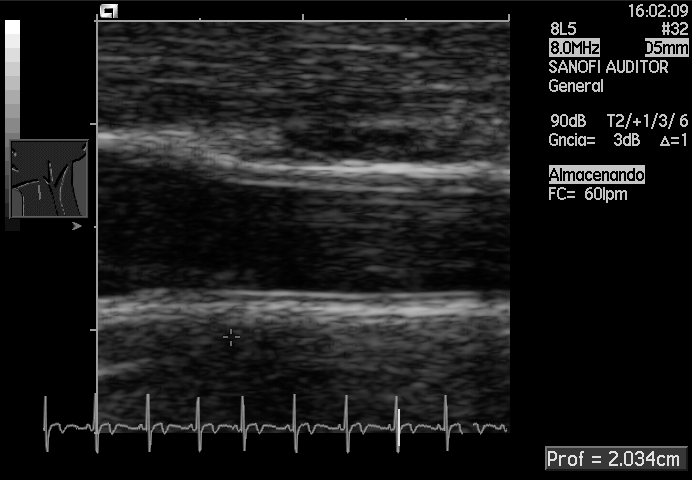
Classify this ultrasound image as one of these — fetal abdomen, fetal brain, fetal femur, fetal thorax, maternal cervix, or other. If it's fetal brain and one of the three standard brain planes (trans-thalamic, trans-cerebellum, trans-ventricular), name which.

Other